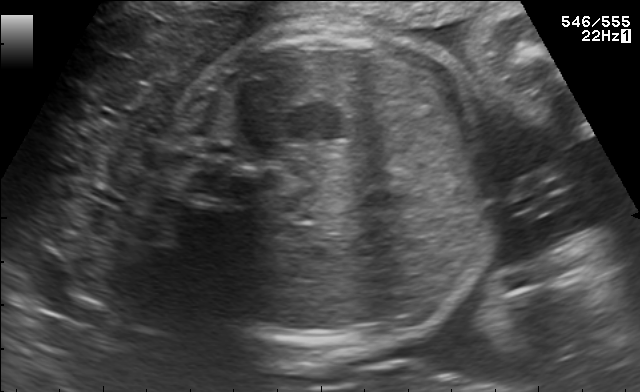
Classify this ultrasound image as one of these — fetal abdomen, fetal brain, fetal femur, fetal thorax, maternal cervix, or other. If it's fetal brain and one of the three standard brain planes (trans-thalamic, trans-cerebellum, trans-ventricular), name which.

Fetal abdomen